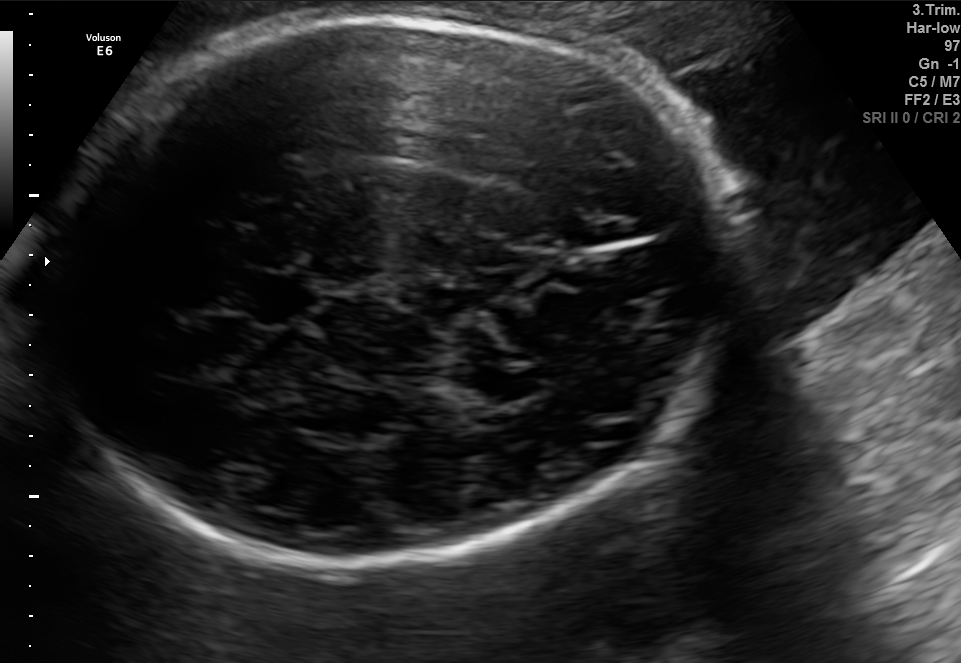
Fetal brain, trans-thalamic plane. Locate the fetal head and, if visible, the cavum septum pellucidum (CSP) and lateral ventricle (LV). Give bounding boxes as [x1,y1,x2,y2].

Head: [46,16,731,567]
CSP: [237,270,304,326]